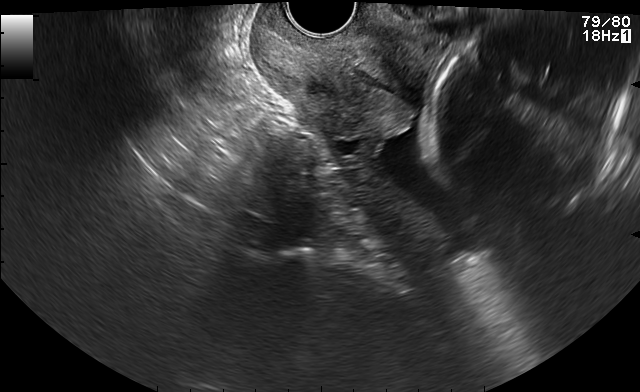
Which standard ultrasound plane is shown: fetal abdomen, fetal brain, fetal femur, fetal thorax, maternal cervix, or other? If it's fetal brain and one of the three standard brain planes (trans-thalamic, trans-cerebellum, trans-ventricular), name which.

Maternal cervix